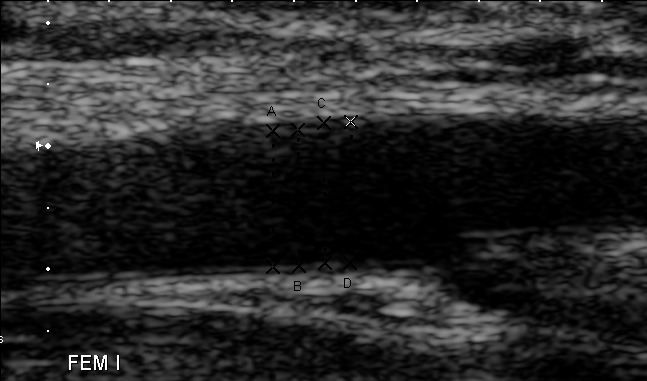
Which standard ultrasound plane is shown: fetal abdomen, fetal brain, fetal femur, fetal thorax, maternal cervix, or other? If it's fetal brain and one of the three standard brain planes (trans-thalamic, trans-cerebellum, trans-ventricular), name which.

Other